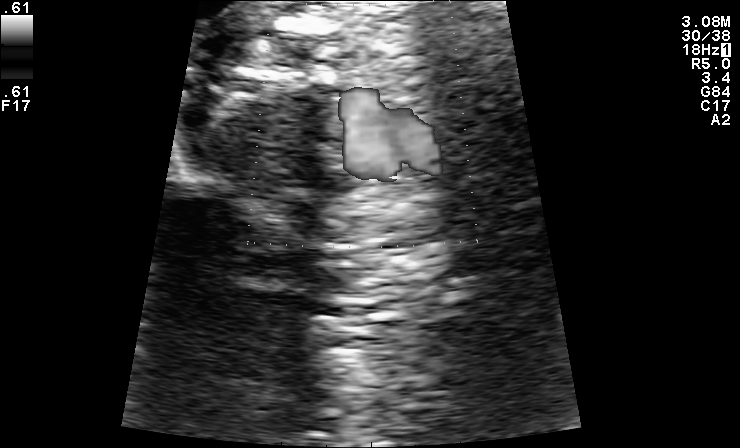
Which standard ultrasound plane is shown: fetal abdomen, fetal brain, fetal femur, fetal thorax, maternal cervix, or other? If it's fetal brain and one of the three standard brain planes (trans-thalamic, trans-cerebellum, trans-ventricular), name which.

Other